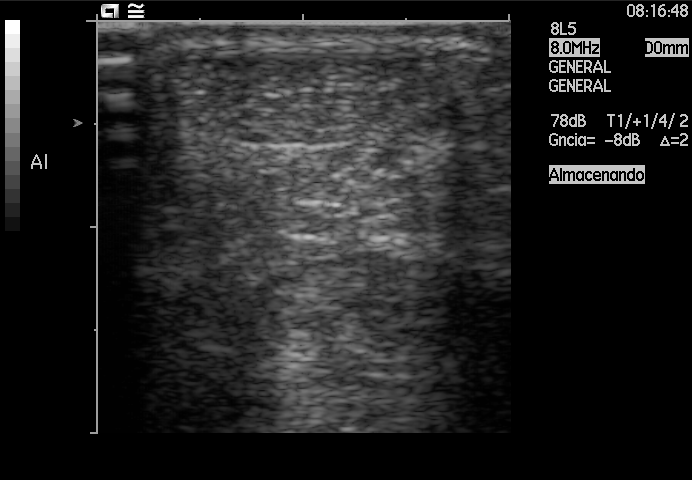
This is a 2D ultrasound frame. Does it show fetal abdomen, fetal brain, fetal femur, fetal thorax, maternal cervix, or other? If it's fetal brain and one of the three standard brain planes (trans-thalamic, trans-cerebellum, trans-ventricular), name which.

Other